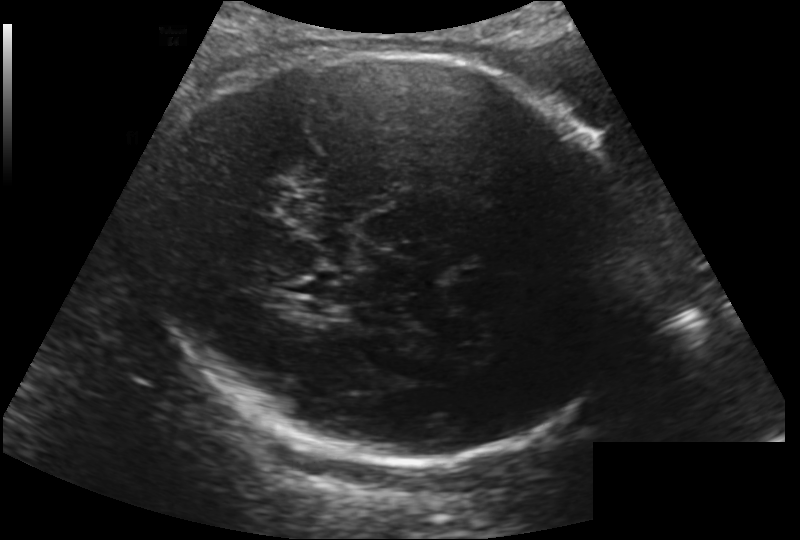
In this fetal head ultrasound, give bounding boxes for the head outline, cavum septum pellucidum (CSP), and lateral ventricle (LV), where visible. Image width: 160.1 mm.

Head: [152,51,638,464]